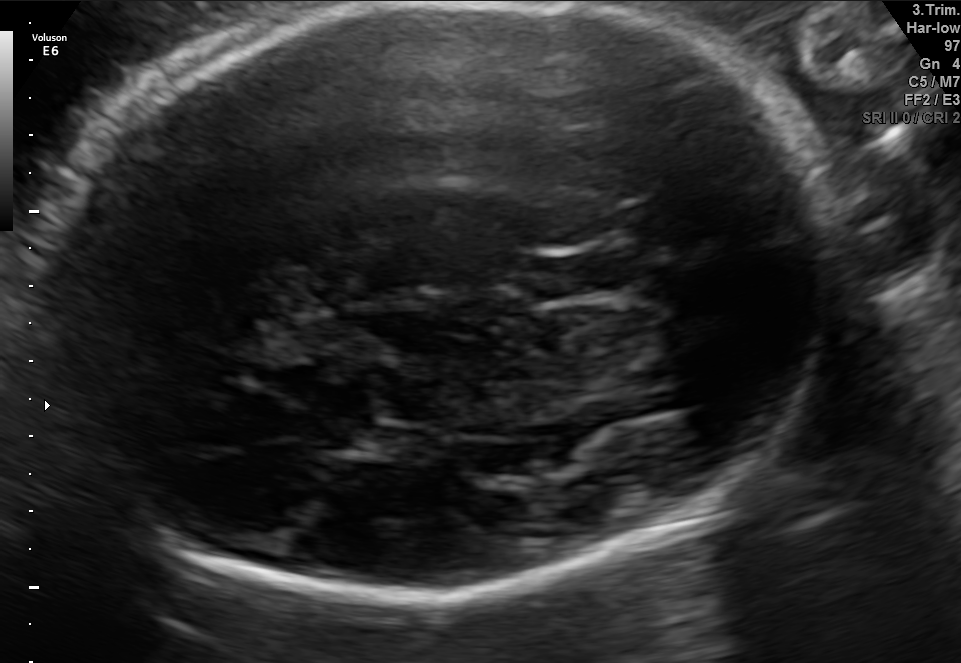
In this fetal brain, trans-thalamic plane, give the bounding box of the cavum septum pellucidum.

[527,249,619,304]